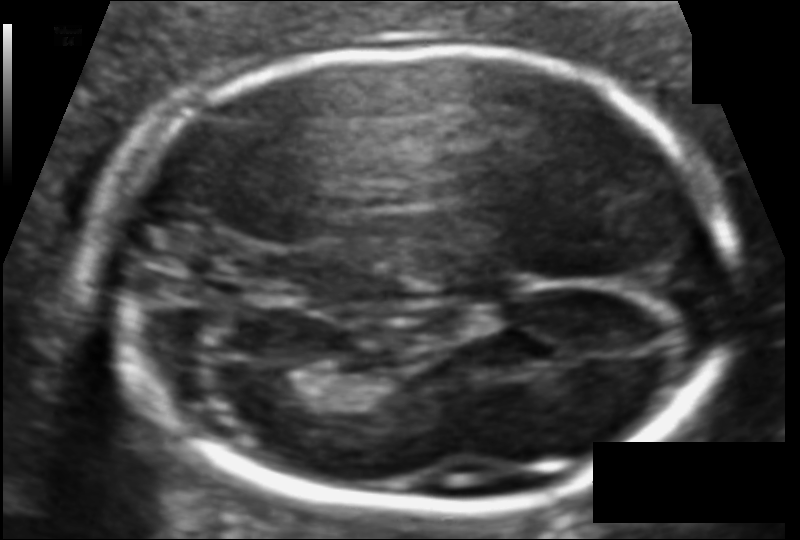
In this fetal head ultrasound, give bounding boxes for the head outline, cavum septum pellucidum (CSP), and lateral ventricle (LV), where visible. Image width: 76.5 mm.

Head: [97,49,730,509]
Lateral ventricle: [260,365,324,410]